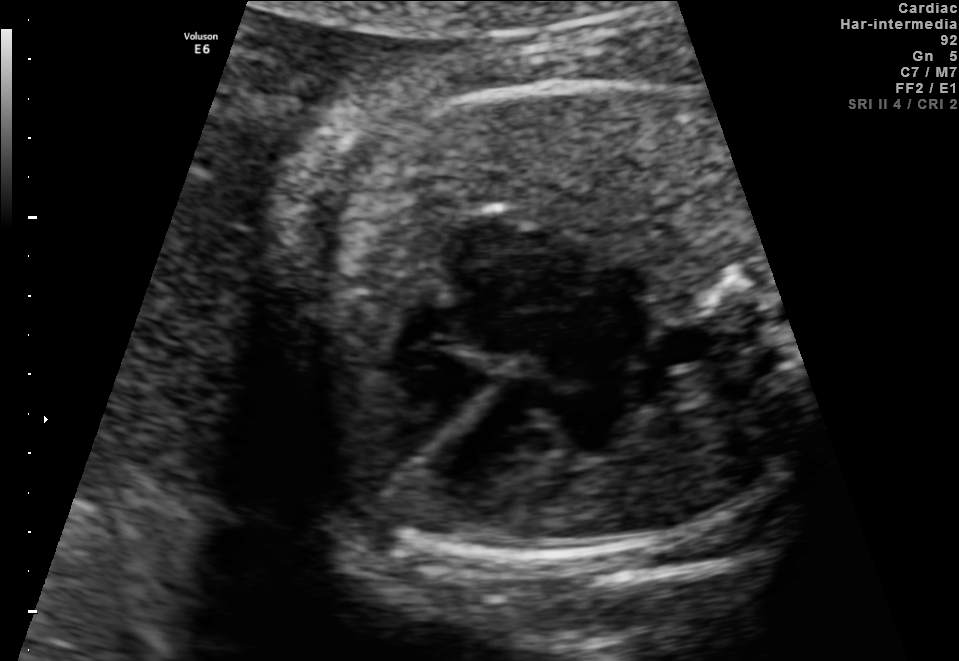
This is a 2D ultrasound frame. Does it show fetal abdomen, fetal brain, fetal femur, fetal thorax, maternal cervix, or other? If it's fetal brain and one of the three standard brain planes (trans-thalamic, trans-cerebellum, trans-ventricular), name which.

Fetal thorax